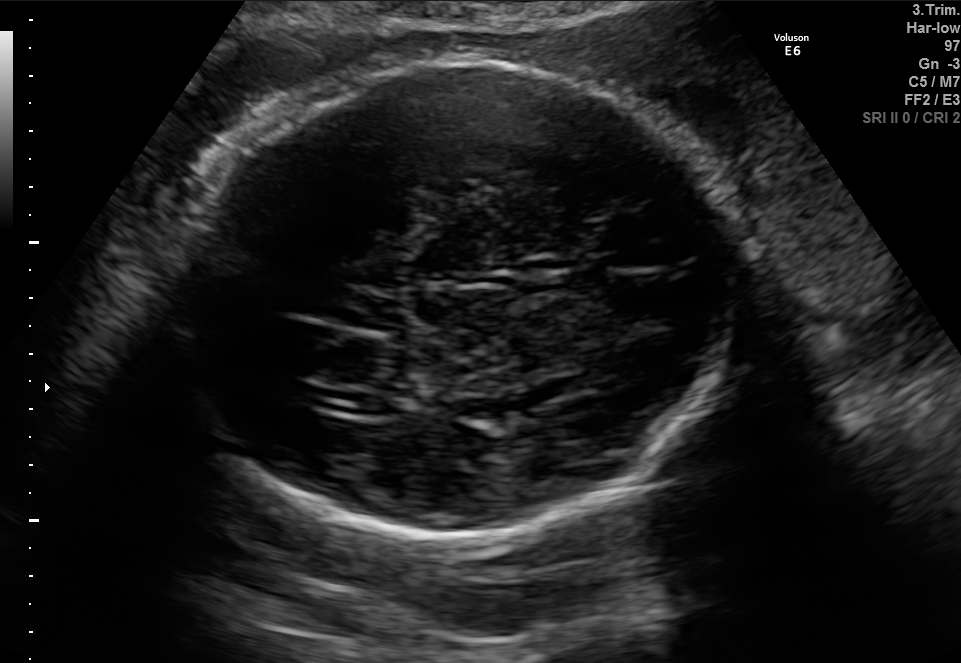
Which standard ultrasound plane is shown: fetal abdomen, fetal brain, fetal femur, fetal thorax, maternal cervix, or other? If it's fetal brain and one of the three standard brain planes (trans-thalamic, trans-cerebellum, trans-ventricular), name which.

Fetal brain (trans-ventricular plane)